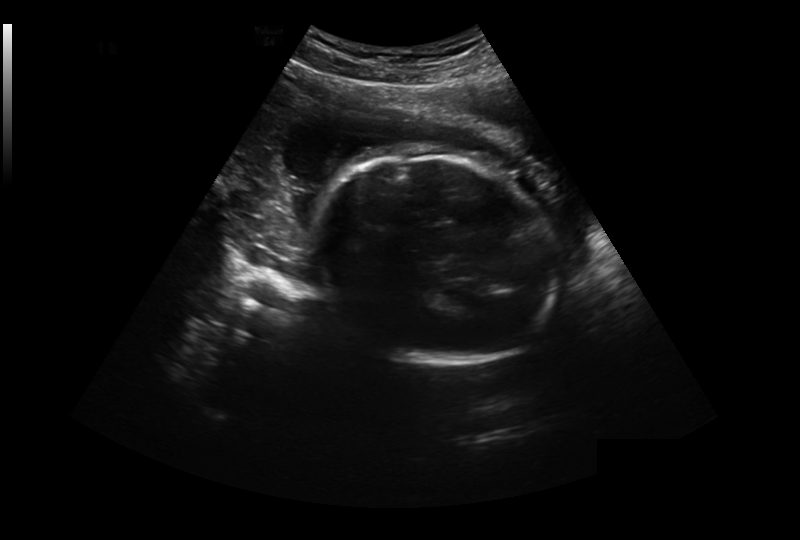
Fetal head ultrasound. Image width: 261.2 mm. Where is the fetal head?

Head bounding box: [306,155,559,364]